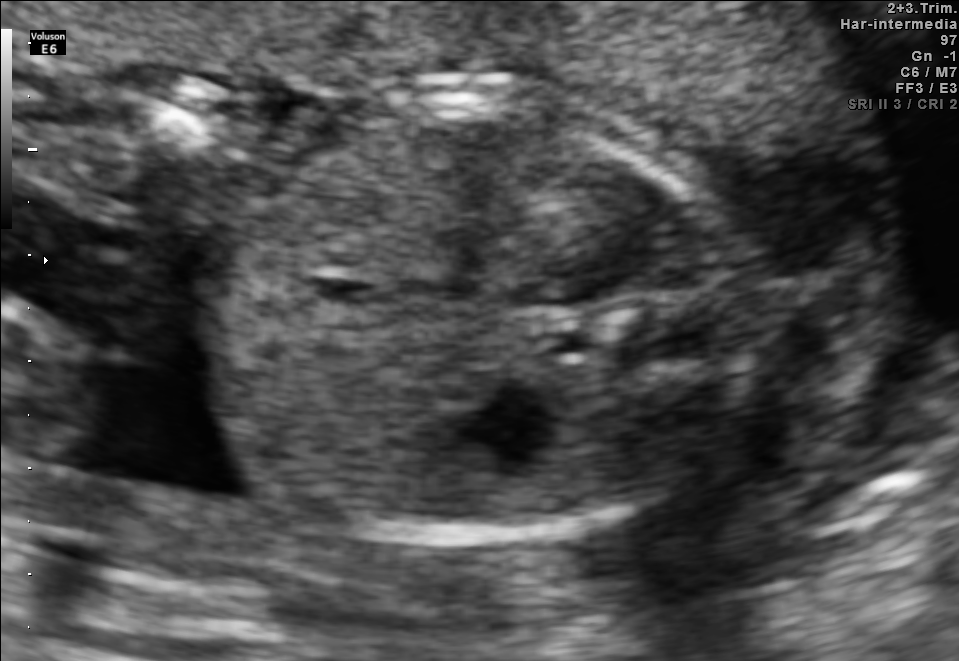
This is a 2D ultrasound frame. Does it show fetal abdomen, fetal brain, fetal femur, fetal thorax, maternal cervix, or other? If it's fetal brain and one of the three standard brain planes (trans-thalamic, trans-cerebellum, trans-ventricular), name which.

Fetal abdomen